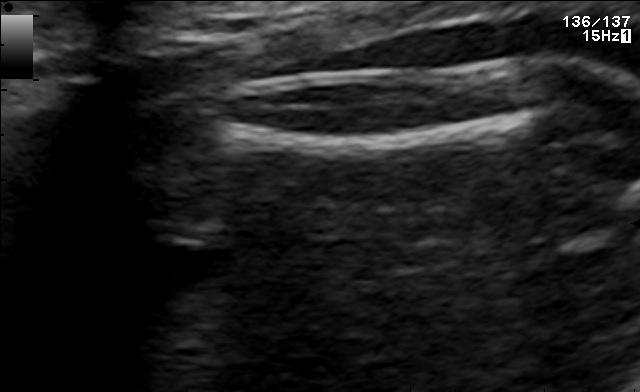
This is a 2D ultrasound frame. Does it show fetal abdomen, fetal brain, fetal femur, fetal thorax, maternal cervix, or other? If it's fetal brain and one of the three standard brain planes (trans-thalamic, trans-cerebellum, trans-ventricular), name which.

Fetal femur